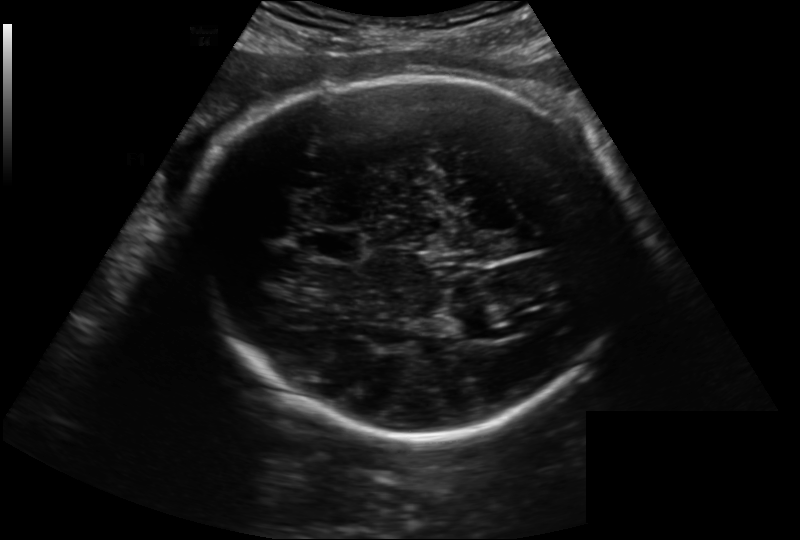
In this fetal head ultrasound, give the bounding box of the cavum septum pellucidum. Image width: 177.3 mm.

[304,229,362,263]